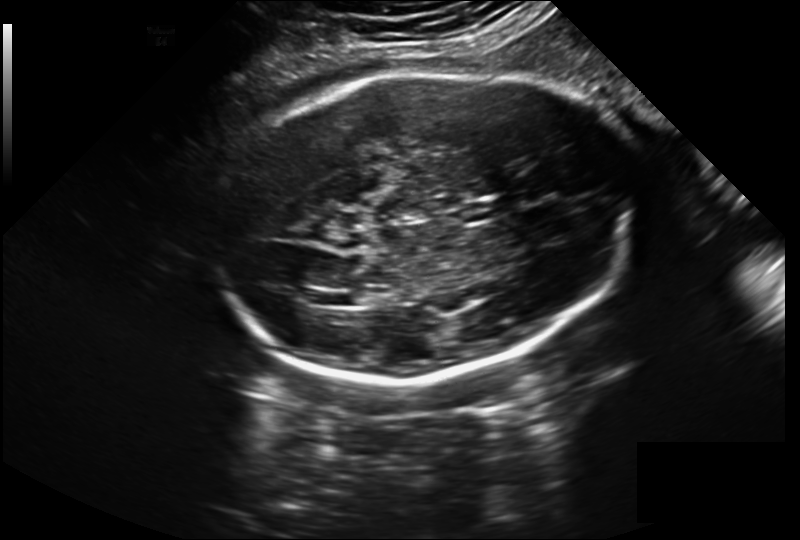
In this fetal head ultrasound, give bounding boxes for the head outline, cavum septum pellucidum (CSP), and lateral ventricle (LV), where visible. Image width: 194.5 mm.

Head: [210,69,633,380]
Lateral ventricle: [337,292,369,305]